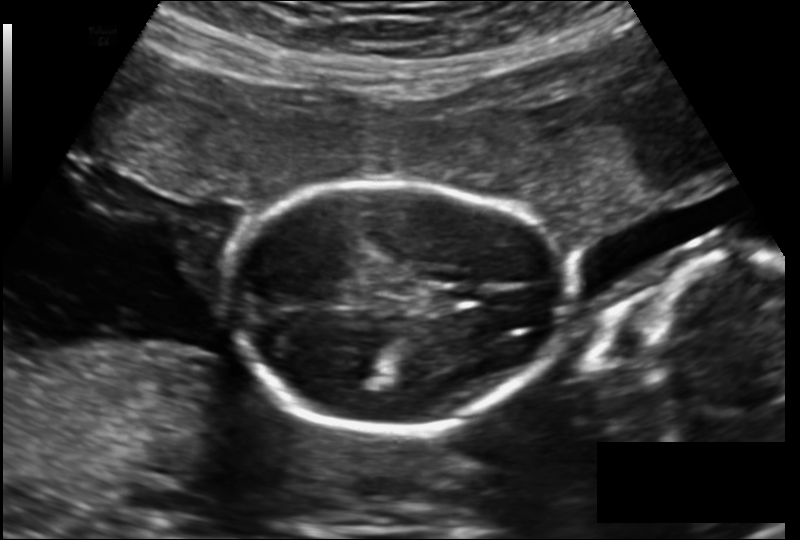
Fetal head ultrasound. Image width: 125.7 mm. Locate the fetal head.

Head: [229,182,567,430]